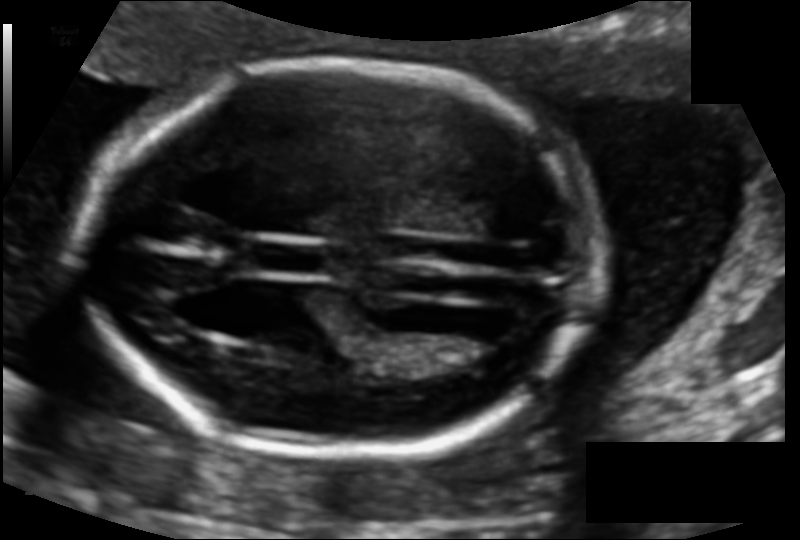
Estimate the fetal head circumference from this 2D ultrasound. Image width: 88.3 mm.

Head circumference: 164.1 mm.